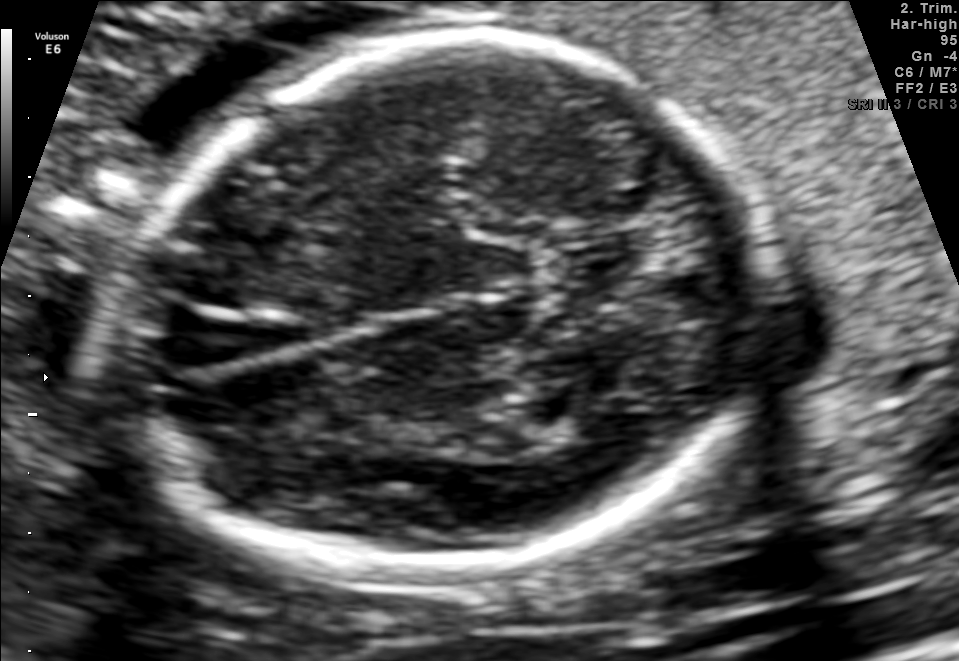
In this fetal brain, trans-thalamic plane, give the bounding box of the fetal head.

[104,37,767,574]